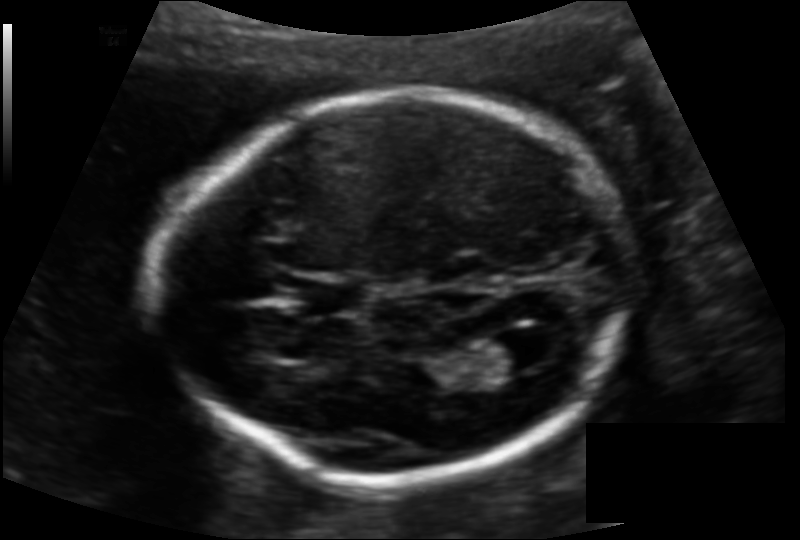
Fetal head ultrasound. Image width: 102.7 mm. Locate the fetal head.

Head: [163,95,631,480]